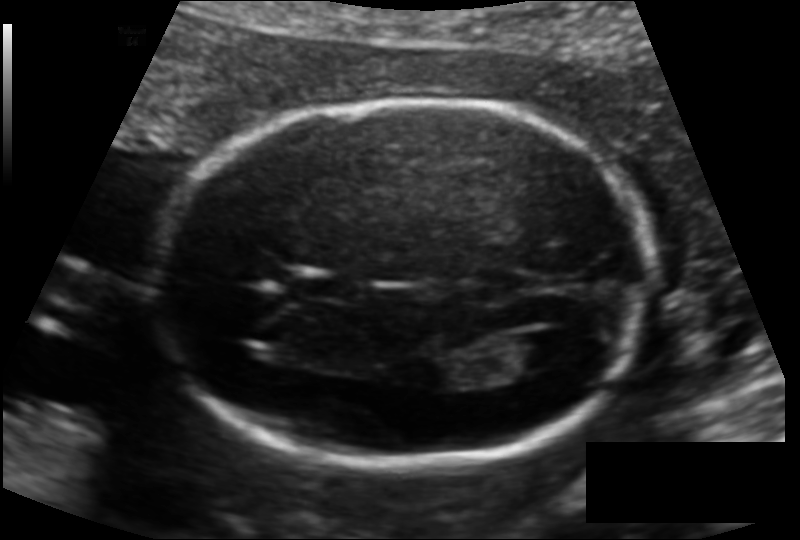
Fetal head ultrasound. Image width: 102.6 mm. Locate the cavum septum pellucidum.

CSP: [296,271,360,301]